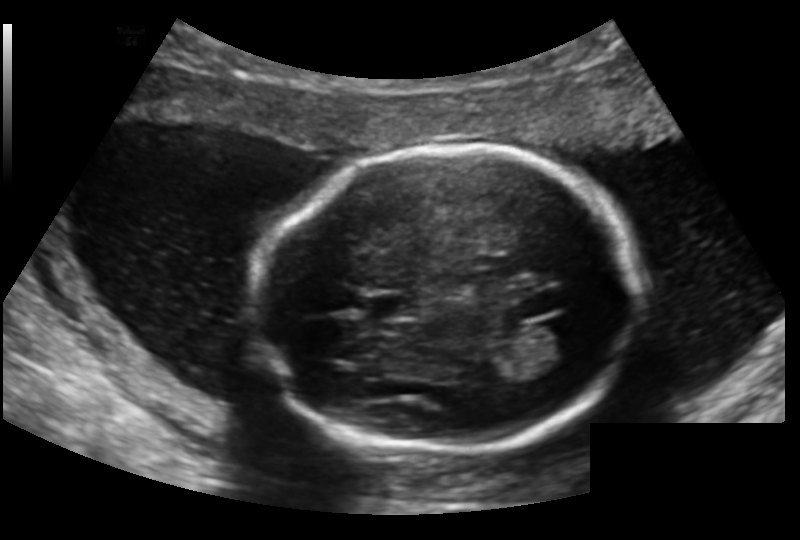
In this fetal head ultrasound, give bounding boxes for the head outline, cavum septum pellucidum (CSP), and lateral ventricle (LV), where visible. Image width: 127.4 mm.

Head: [254,146,638,453]
CSP: [366,295,416,318]
Lateral ventricle: [531,313,595,366]